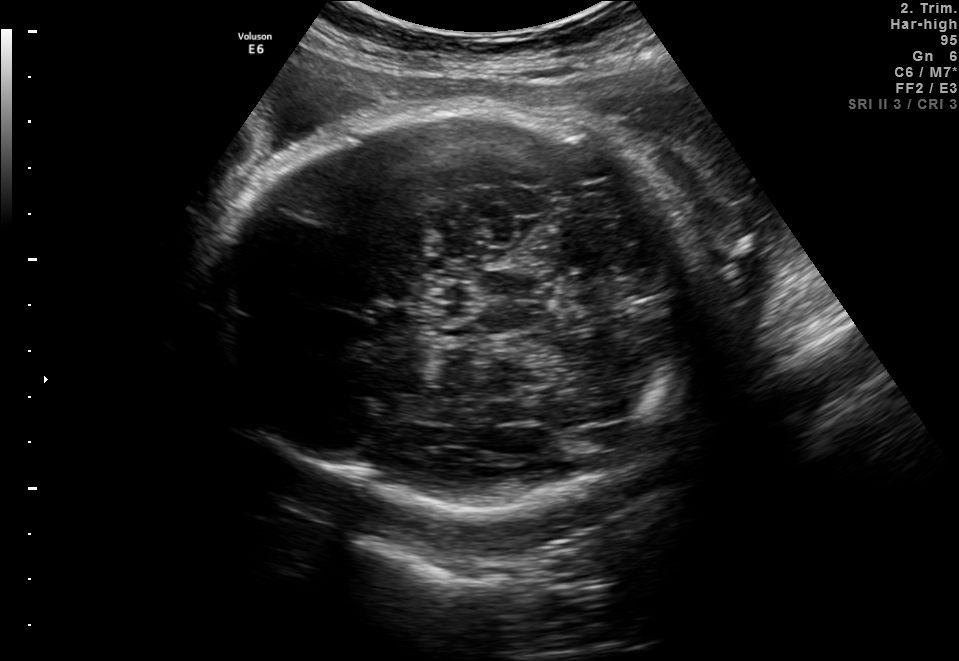
Fetal brain, trans-thalamic plane. Where is the fetal head?

Head bounding box: [207,102,694,515]